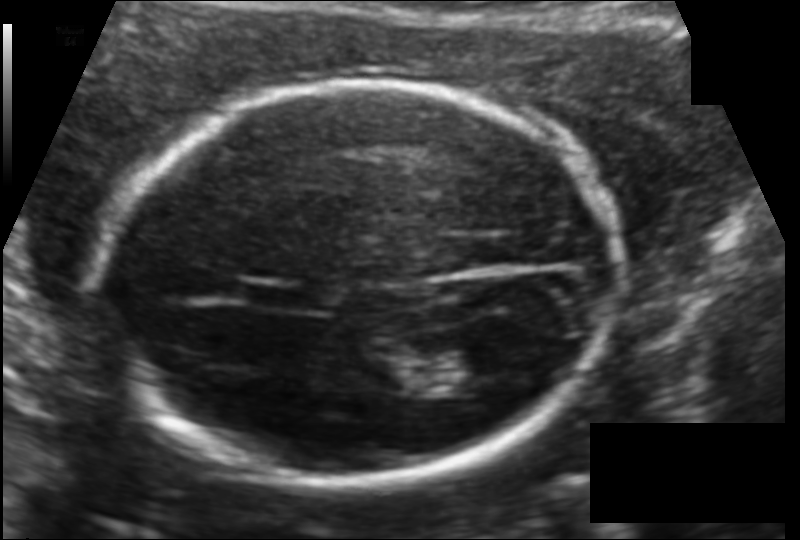
Fetal head ultrasound. Image width: 96.7 mm. Locate the lateral ventricle.

Lateral ventricle: [438,348,511,395]